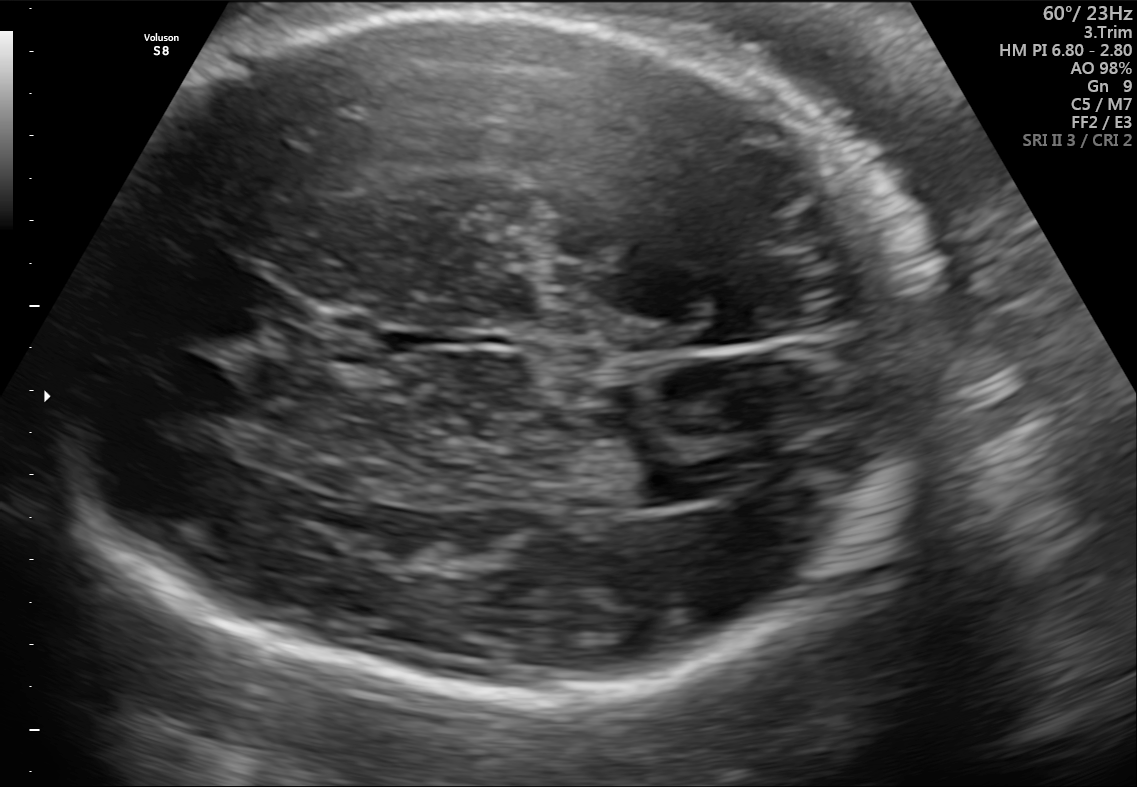
Fetal brain, trans-ventricular plane. Locate the fetal head and, if visible, the cavum septum pellucidum (CSP) and lateral ventricle (LV). Give bounding boxes as [x1,y1,x2,y2].

Head: [76,8,928,693]
CSP: [379,333,423,353]
Lateral ventricle: [627,463,702,507]